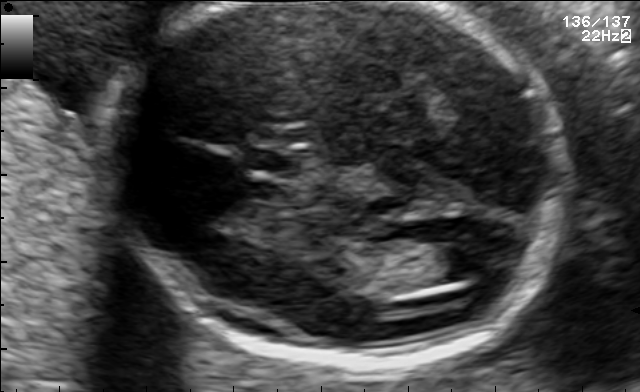
Fetal brain, trans-ventricular plane. Locate the fetal head and, if visible, the cavum septum pellucidum (CSP) and lateral ventricle (LV). Give bounding boxes as [x1,y1,x2,y2].

Head: [97,2,575,368]
CSP: [240,144,304,181]
Lateral ventricle: [428,238,504,286]